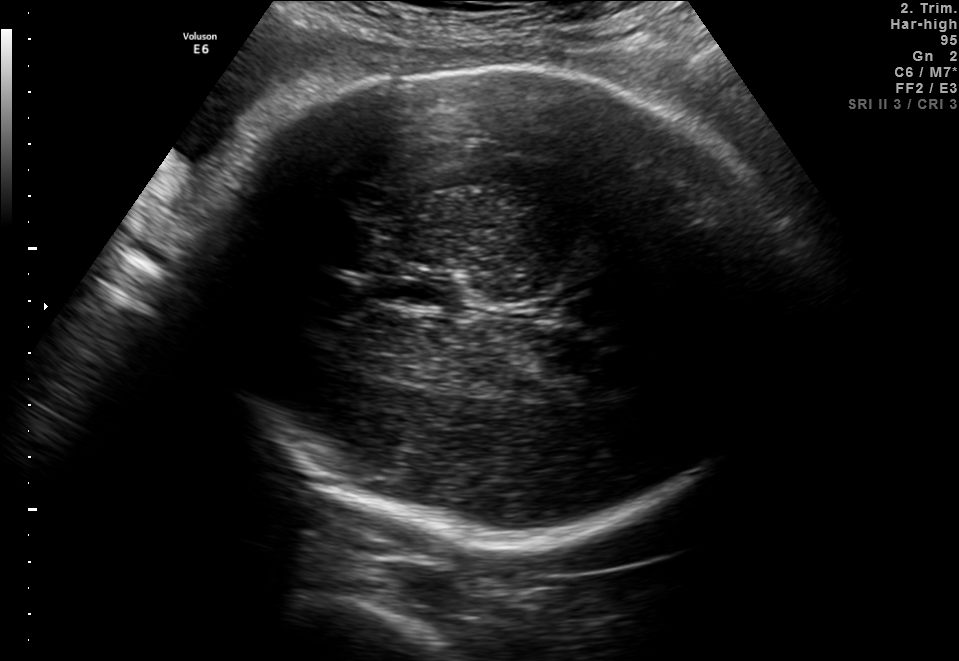
Fetal brain, trans-thalamic plane. Where is the fetal head?

Head bounding box: [198,67,781,542]